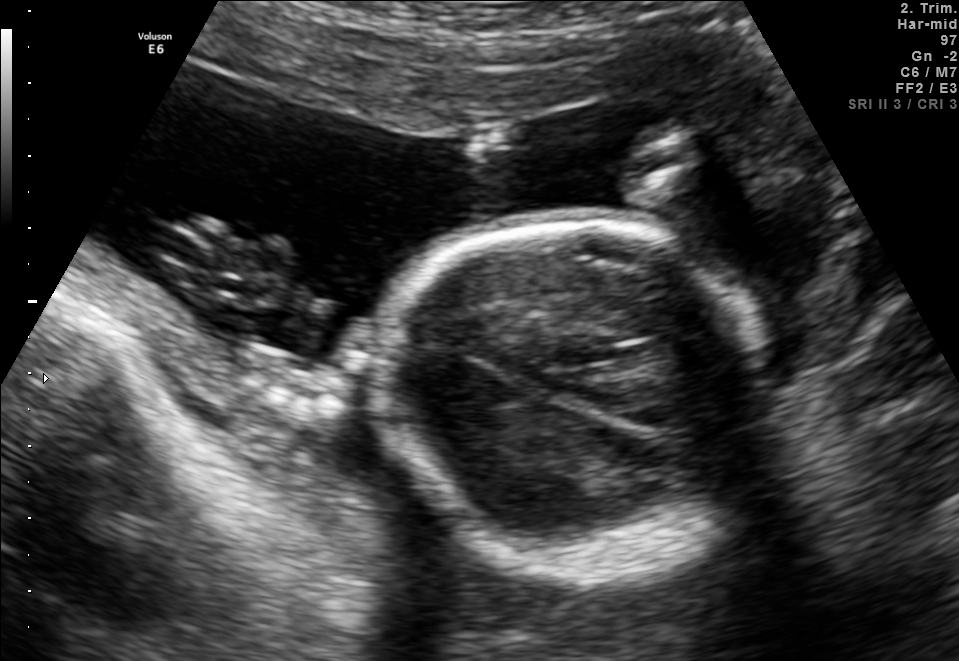
In this fetal brain, trans-thalamic plane, give bounding boxes for the head outline, cavum septum pellucidum (CSP), and lateral ventricle (LV), where visible.

Head: [369,220,776,575]